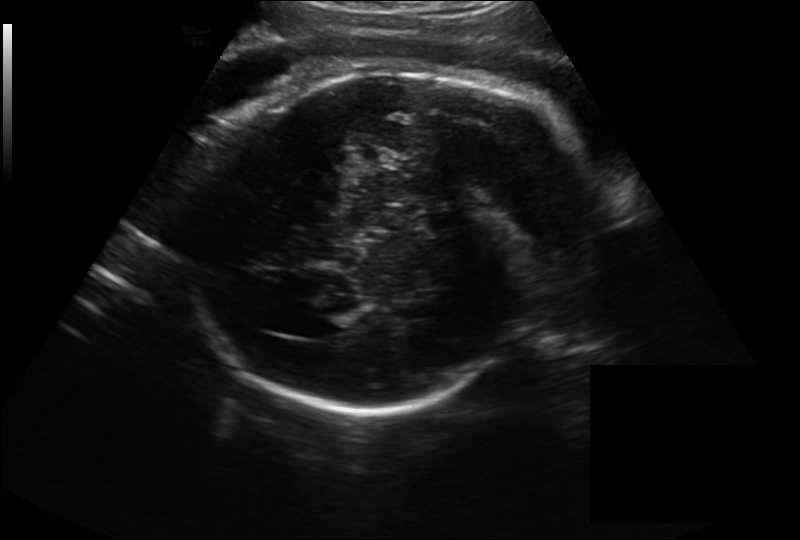
Estimate the fetal head circumference from this 2D ultrasound.

Head circumference: 312.5 mm (image width 209.3 mm).